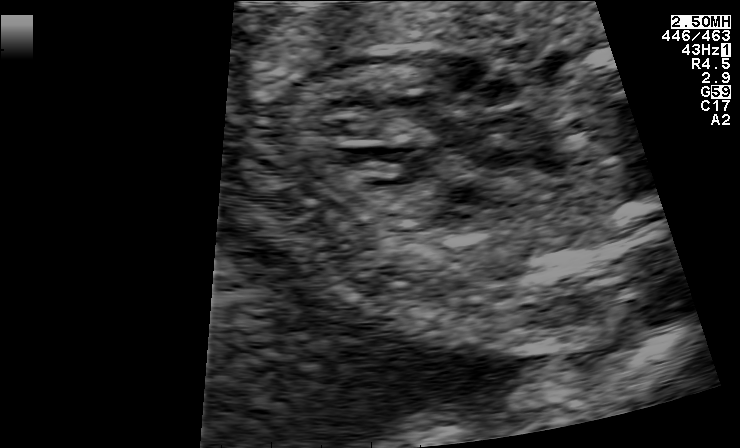
This is a 2D ultrasound frame. Does it show fetal abdomen, fetal brain, fetal femur, fetal thorax, maternal cervix, or other? If it's fetal brain and one of the three standard brain planes (trans-thalamic, trans-cerebellum, trans-ventricular), name which.

Other